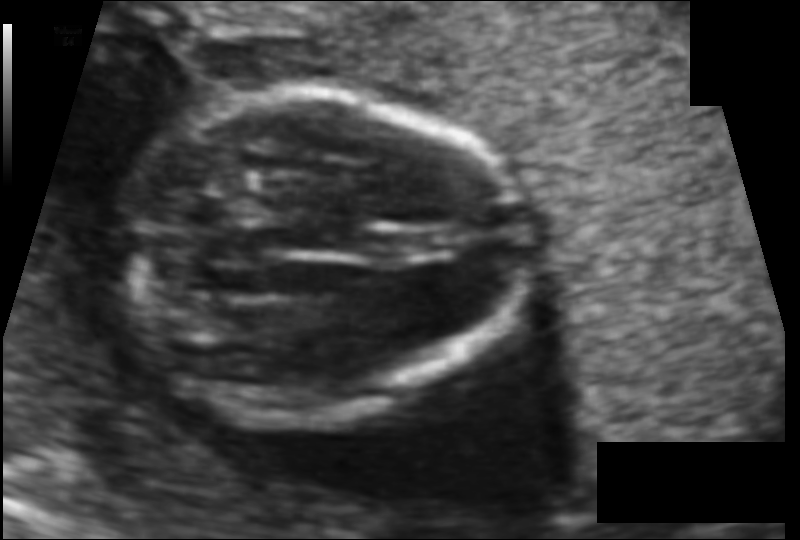
Fetal head ultrasound. Image width: 71.6 mm. Where is the cavum septum pellucidum?

CSP bounding box: [372,230,438,261]